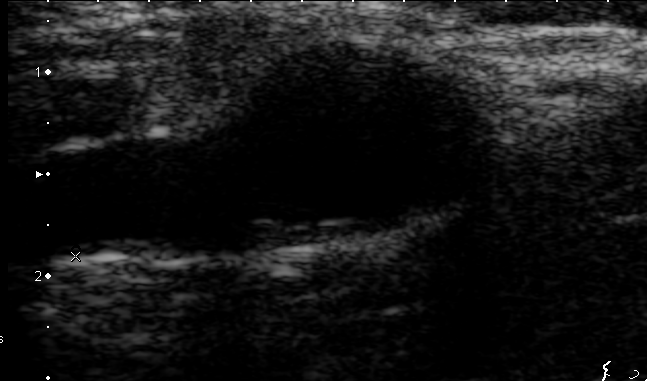
Classify this ultrasound image as one of these — fetal abdomen, fetal brain, fetal femur, fetal thorax, maternal cervix, or other. If it's fetal brain and one of the three standard brain planes (trans-thalamic, trans-cerebellum, trans-ventricular), name which.

Other